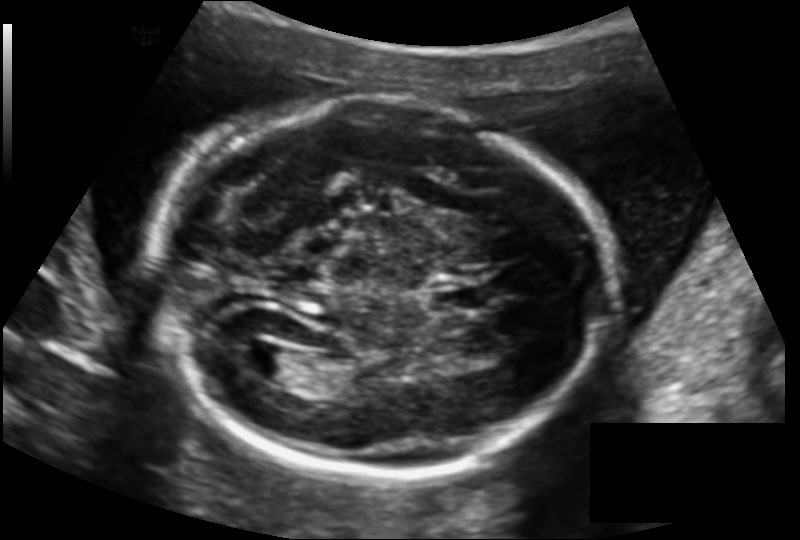
From this fetal ultrasound, estimate the head circumference (image width 116.1 mm).

Head circumference: 197.7 mm.